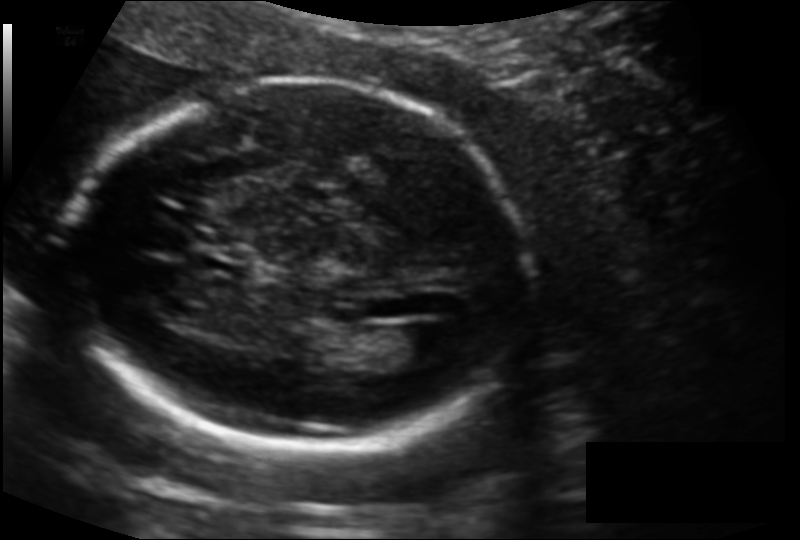
In this fetal head ultrasound, give the bounding box of the fetal head. Image width: 101.6 mm.

[67,79,530,448]